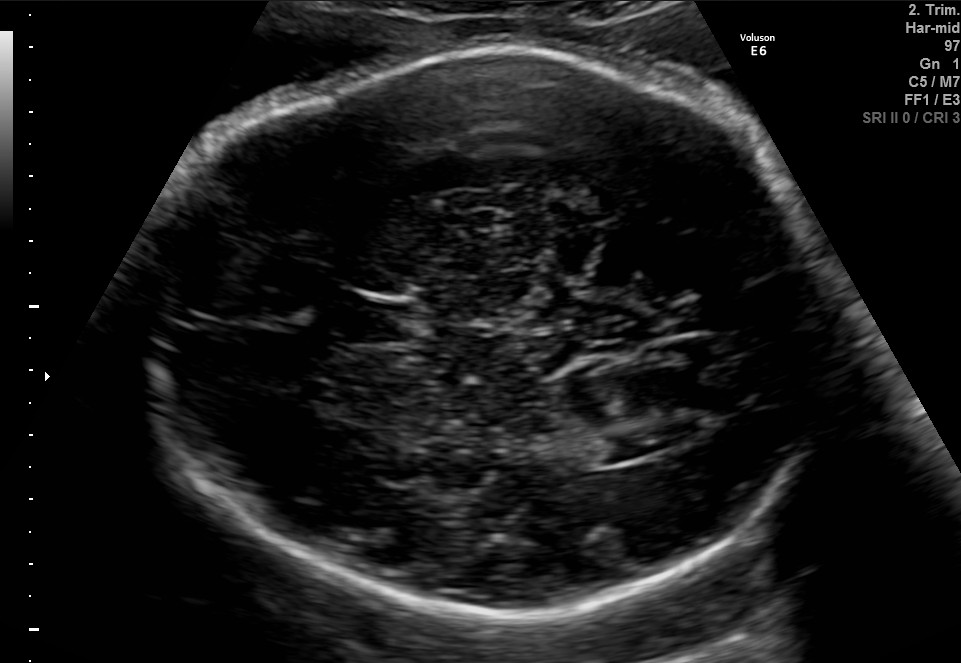
Fetal brain, trans-ventricular plane. Locate the fetal head.

Head: [138,55,845,620]